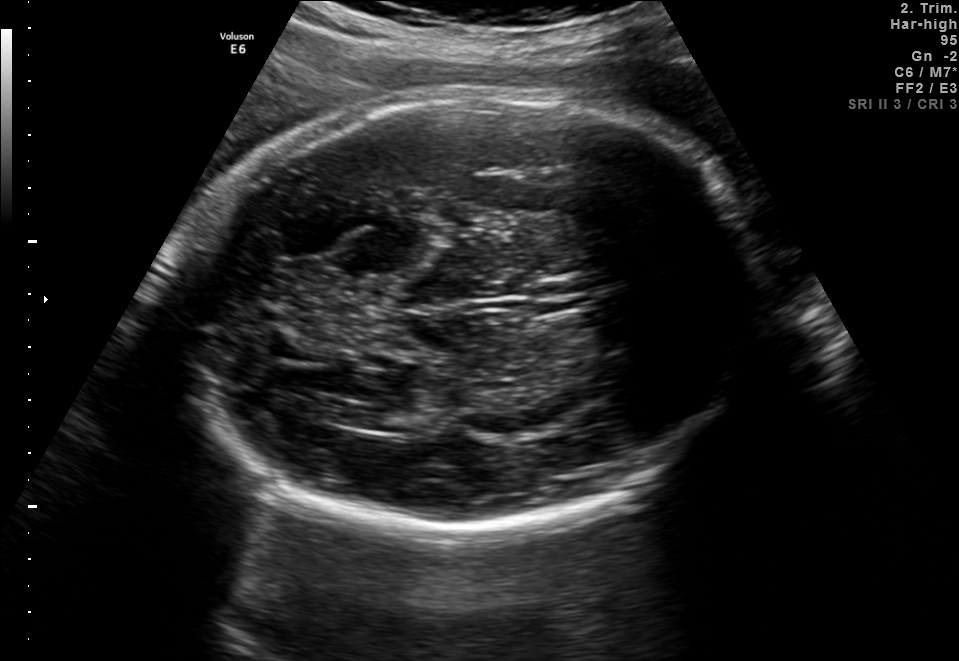
In this fetal brain, trans-ventricular plane, give the bounding box of the fetal head.

[172,85,775,536]